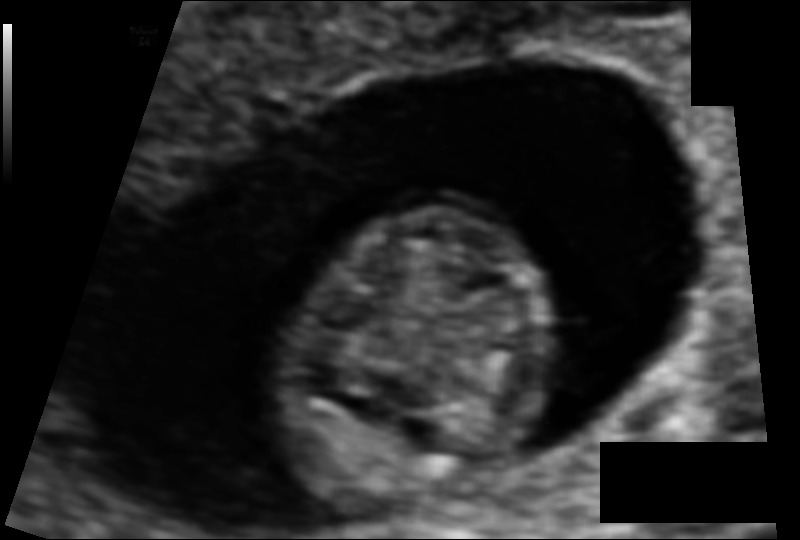
Estimate the fetal head circumference from this 2D ultrasound. Image width: 58.4 mm.

Head circumference: 67.1 mm.